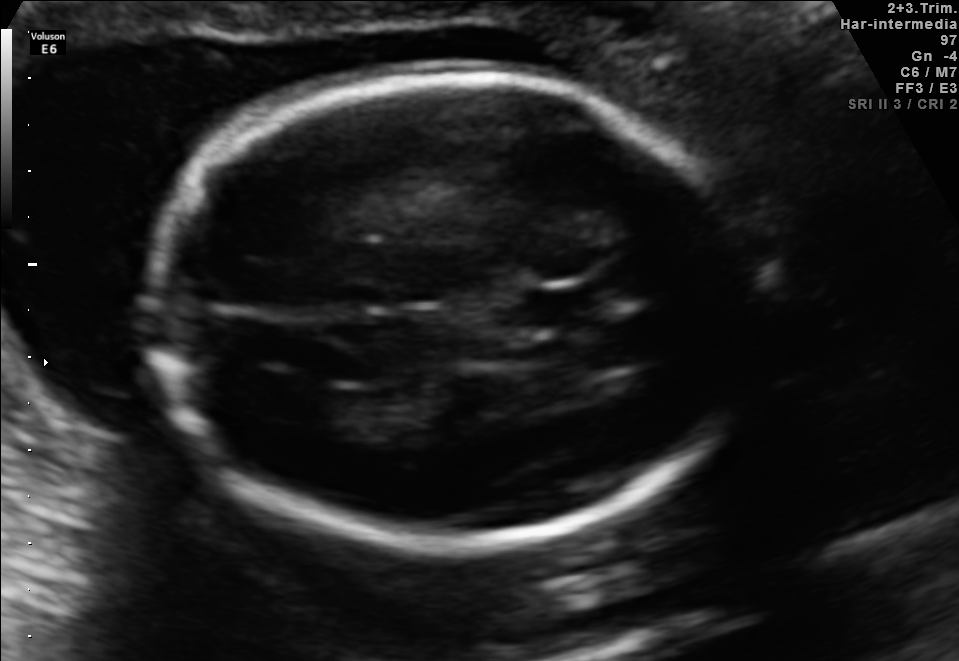
In this fetal brain, trans-ventricular plane, give the bounding box of the fetal head.

[135,68,776,553]